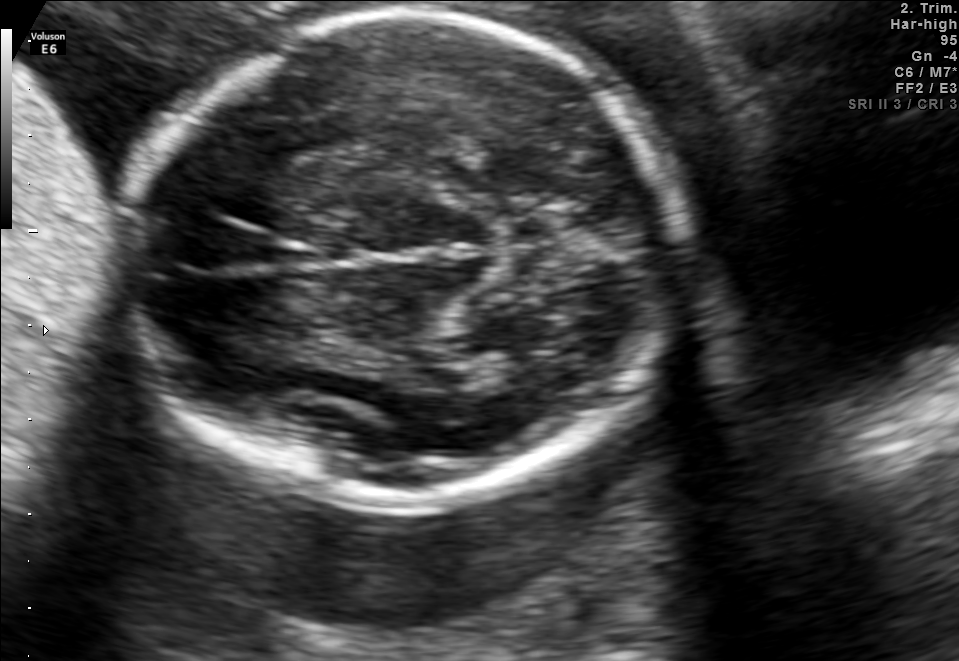
Fetal brain, trans-thalamic plane. Locate the fetal head and, if visible, the cavum septum pellucidum (CSP) and lateral ventricle (LV). Give bounding boxes as [x1,y1,x2,y2].

Head: [121,16,684,501]